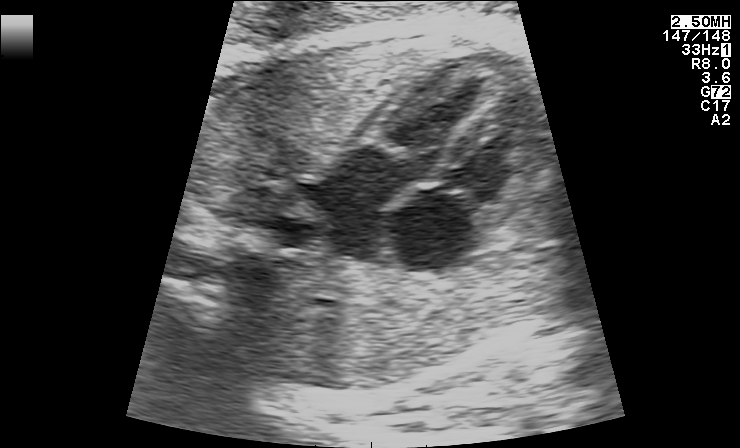
Which standard ultrasound plane is shown: fetal abdomen, fetal brain, fetal femur, fetal thorax, maternal cervix, or other? If it's fetal brain and one of the three standard brain planes (trans-thalamic, trans-cerebellum, trans-ventricular), name which.

Fetal thorax